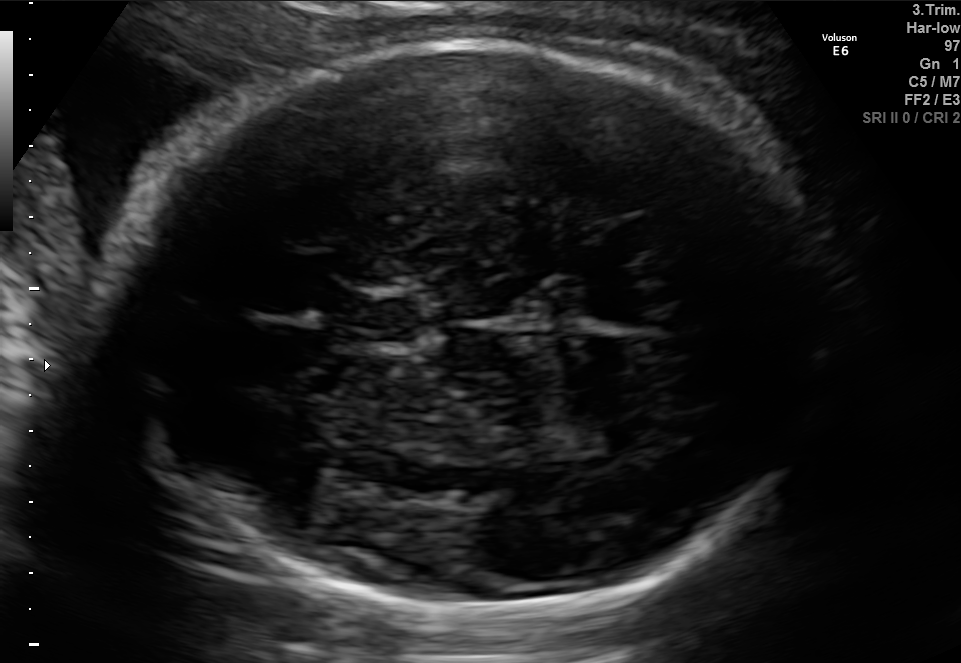
In this fetal brain, trans-thalamic plane, give bounding boxes for the head outline, cavum septum pellucidum (CSP), and lateral ventricle (LV), where visible.

Head: [106,45,821,614]
CSP: [343,297,419,343]